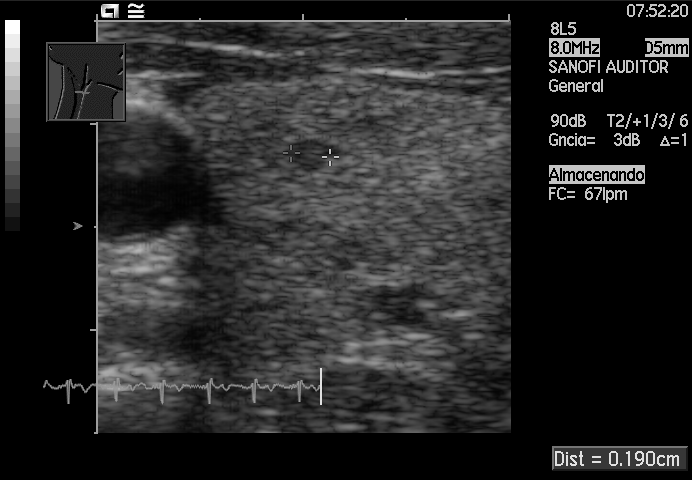
Classify this ultrasound image as one of these — fetal abdomen, fetal brain, fetal femur, fetal thorax, maternal cervix, or other. If it's fetal brain and one of the three standard brain planes (trans-thalamic, trans-cerebellum, trans-ventricular), name which.

Other